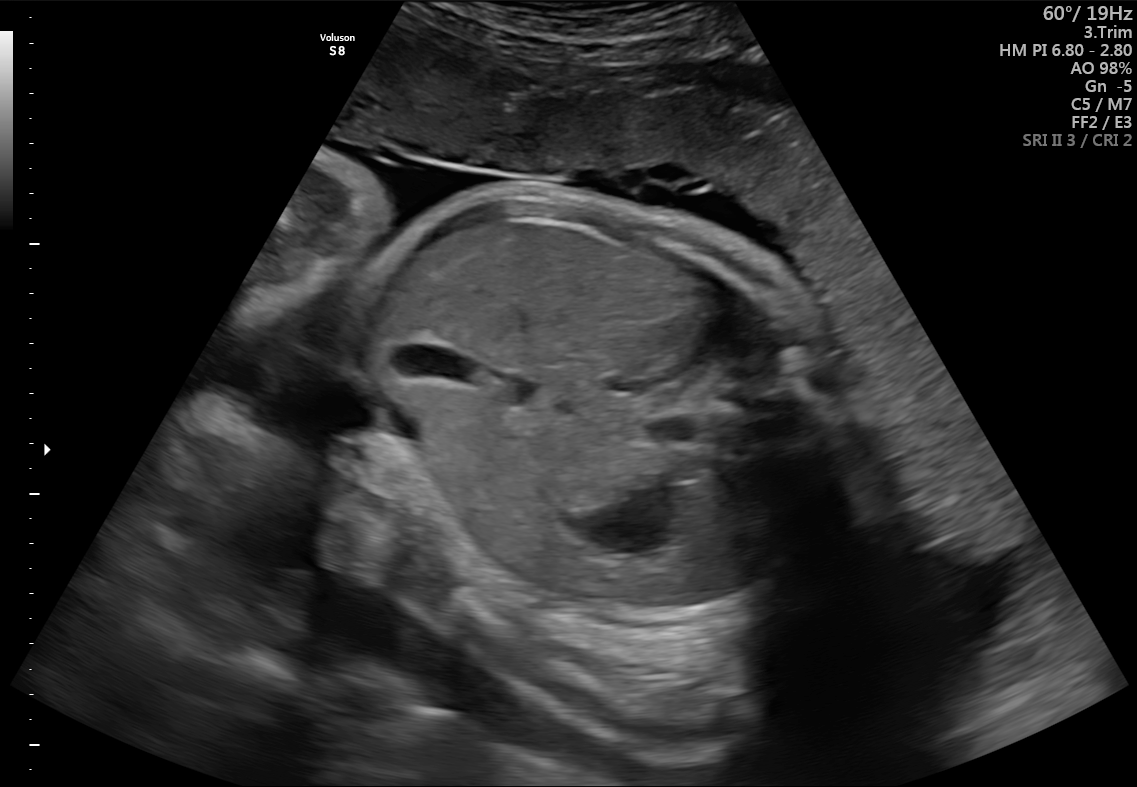
Which standard ultrasound plane is shown: fetal abdomen, fetal brain, fetal femur, fetal thorax, maternal cervix, or other? If it's fetal brain and one of the three standard brain planes (trans-thalamic, trans-cerebellum, trans-ventricular), name which.

Fetal abdomen